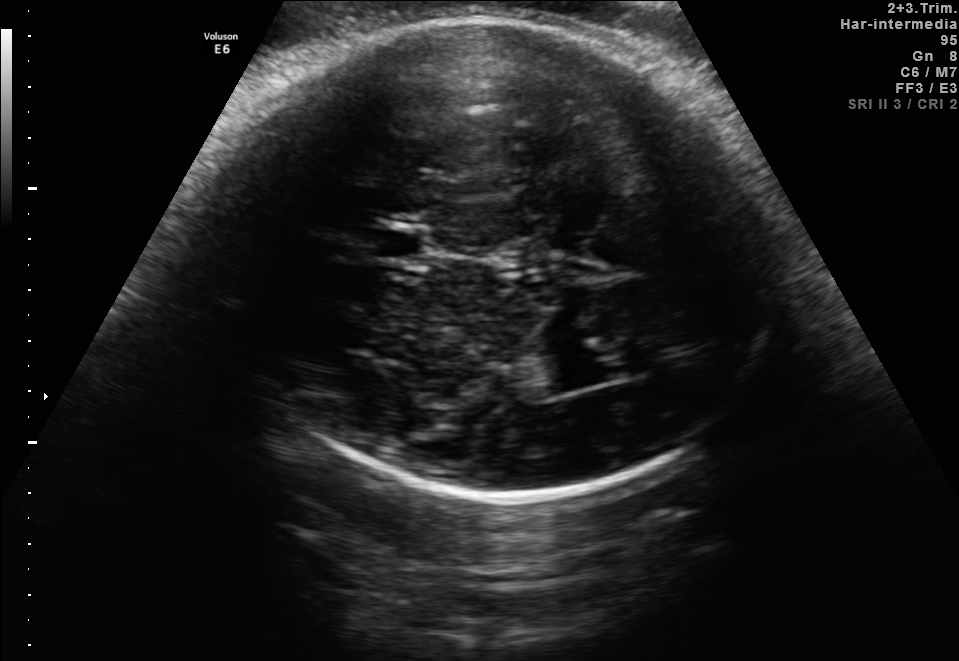
Fetal brain, trans-thalamic plane. Where is the cavum septum pellucidum?

CSP bounding box: [373,230,423,260]